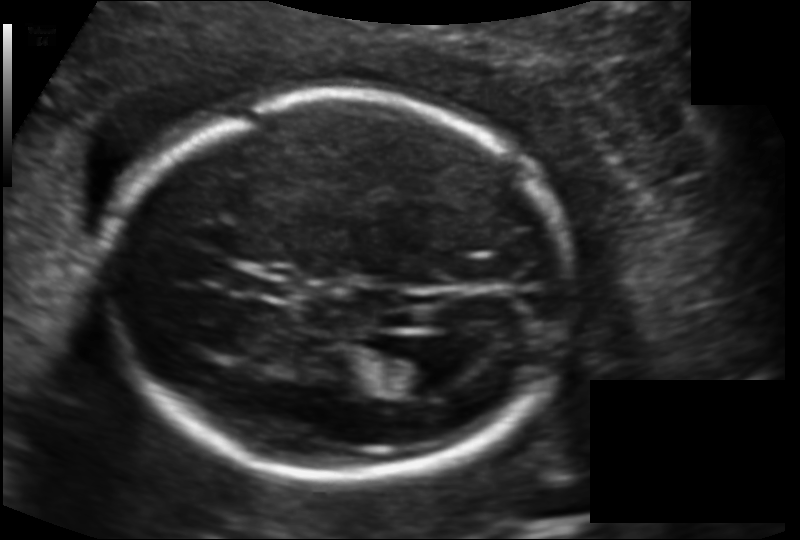
Fetal head ultrasound. Image width: 107.3 mm. Give [x1,y1,x2,y2] bounding boxes for each visible structure among: fetal head, CSP, LV.

Head: [108,92,565,482]
CSP: [234,268,289,302]
Lateral ventricle: [382,356,443,395]